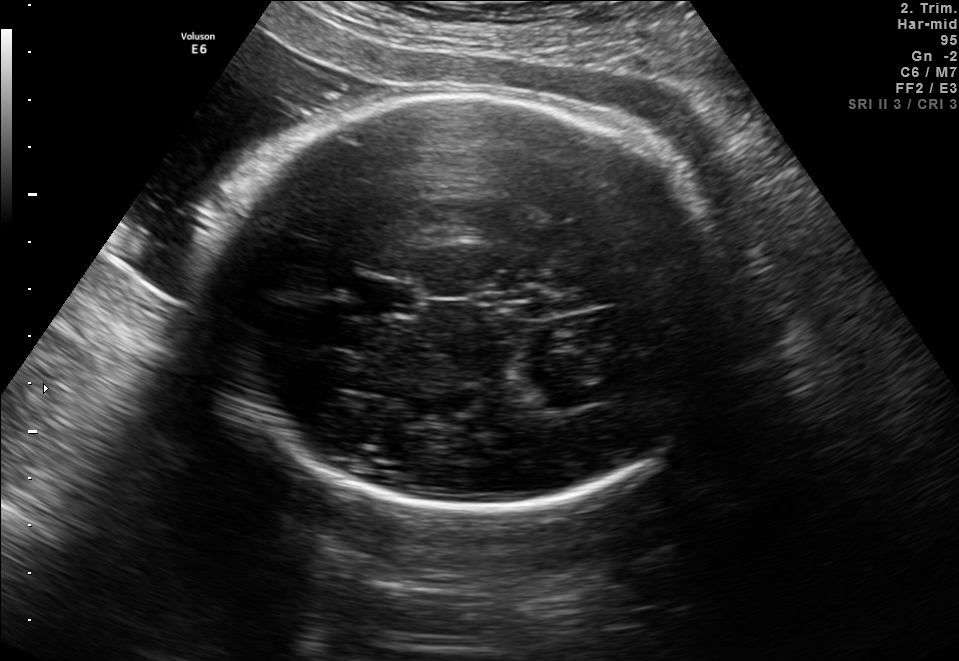
In this fetal brain, trans-thalamic plane, give the bounding box of the fetal head.

[214,96,741,509]